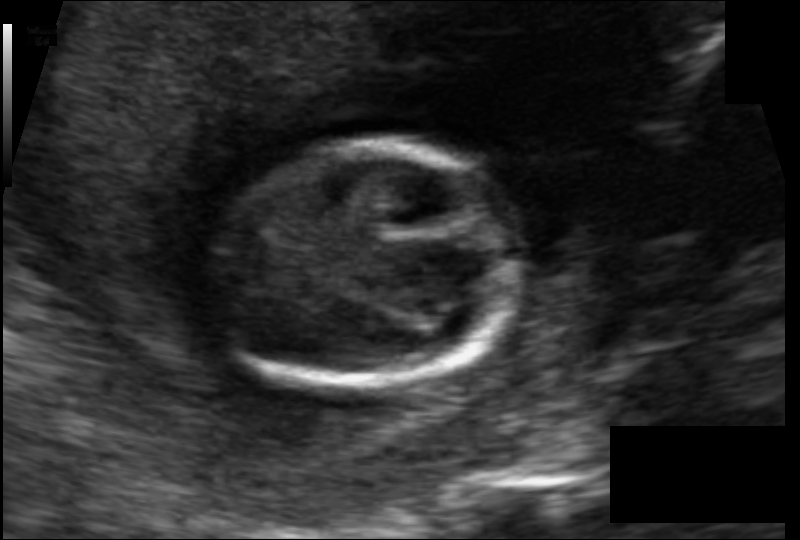
Estimate the fetal head circumference from this 2D ultrasound. Image width: 70.6 mm.

Head circumference: 80.3 mm.